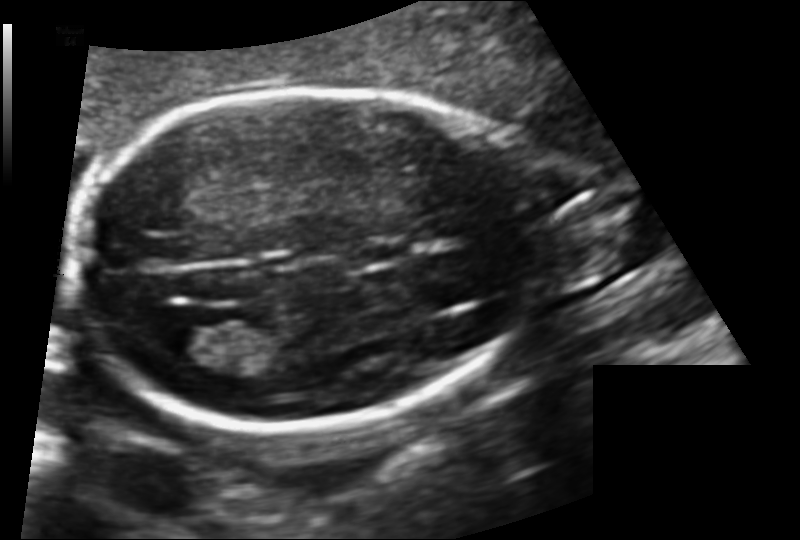
In this fetal head ultrasound, give the bounding box of the fetal head. Image width: 102.4 mm.

[80,90,545,427]